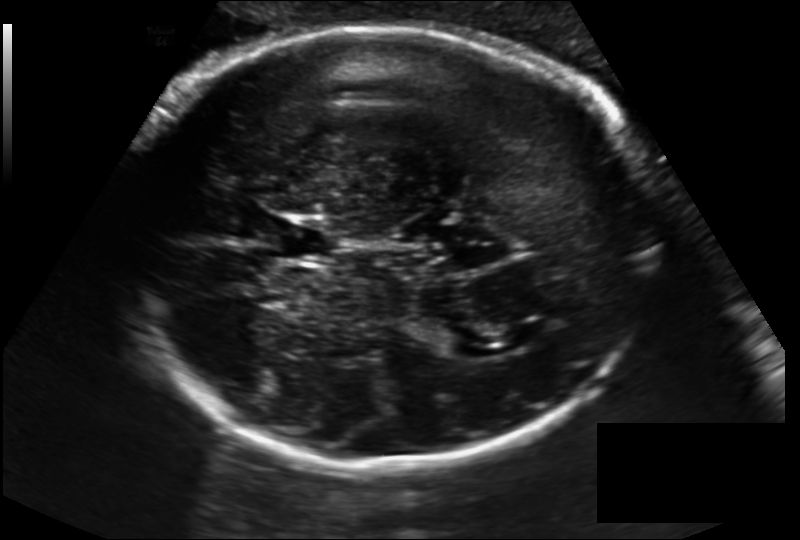
Fetal head ultrasound. Image width: 155.1 mm. Locate the lateral ventricle.

Lateral ventricle: [431,323,481,358]